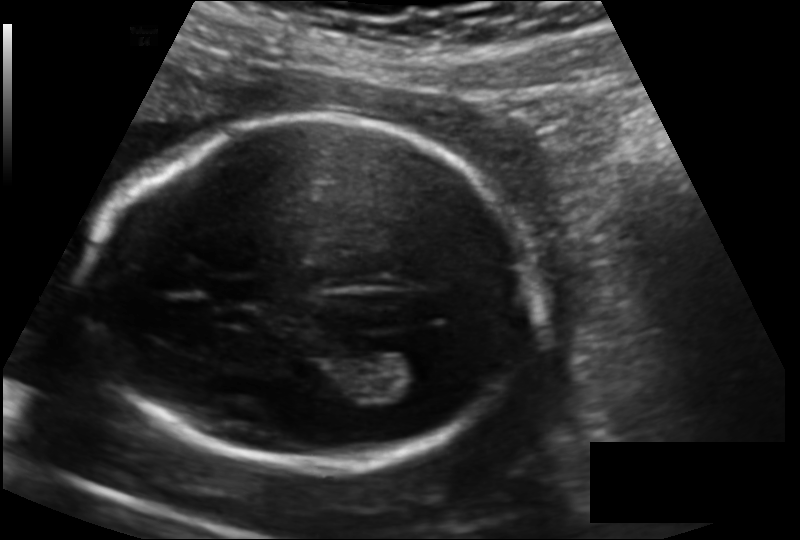
In this fetal head ultrasound, give the bounding box of the cavum septum pellucidum. Image width: 111.4 mm.

[210,277,262,303]